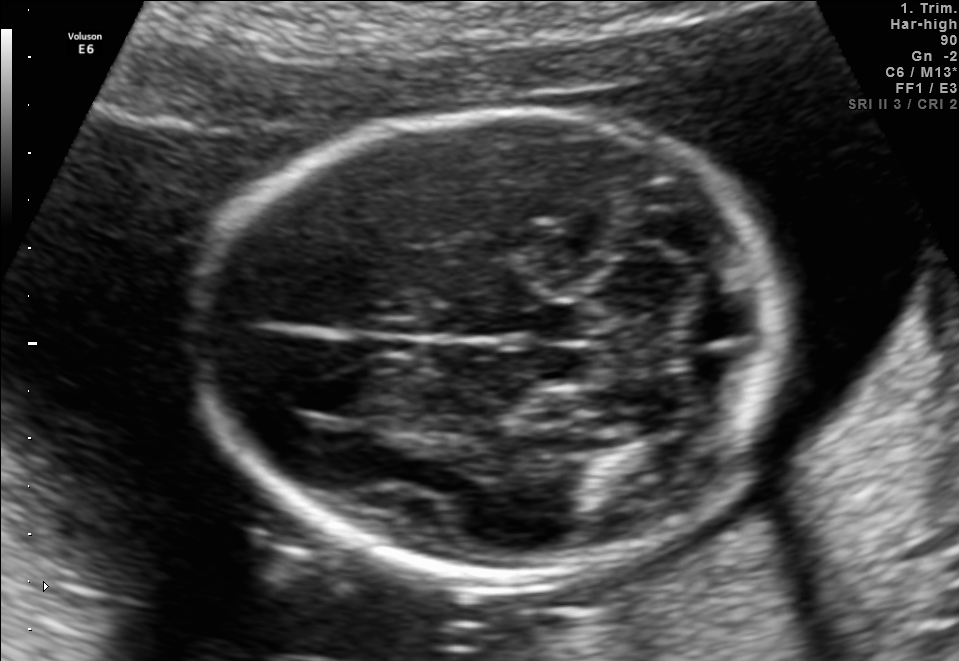
Fetal brain, trans-cerebellum plane. Locate the fetal head and, if visible, the cavum septum pellucidum (CSP) and lateral ventricle (LV). Give bounding boxes as [x1,y1,x2,y2].

Head: [205,109,788,572]